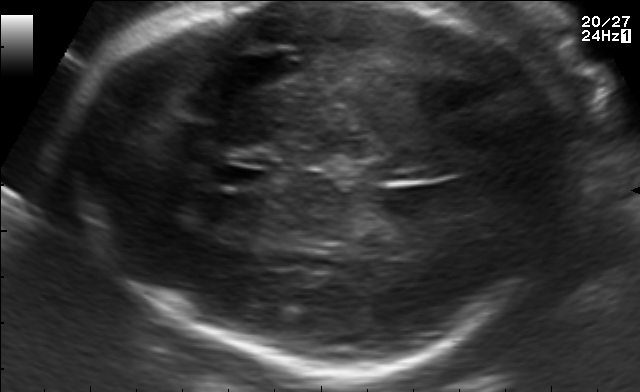
In this fetal brain, trans-thalamic plane, give bounding boxes for the head outline, cavum septum pellucidum (CSP), and lateral ventricle (LV), where visible.

Head: [46,4,561,362]
CSP: [215,164,267,190]